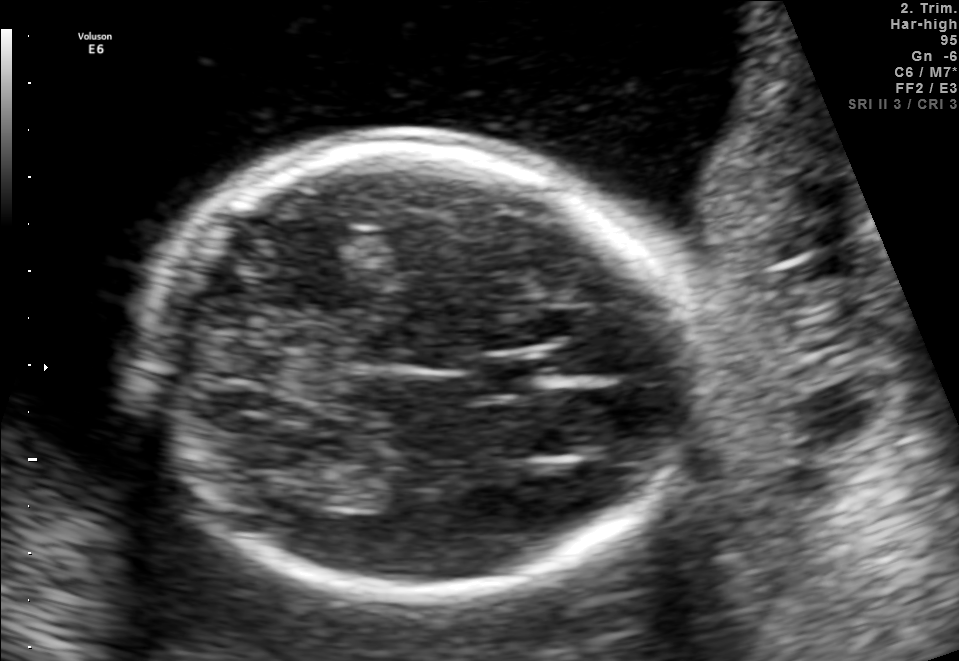
Fetal brain, trans-thalamic plane. Locate the fetal head and, if visible, the cavum septum pellucidum (CSP) and lateral ventricle (LV). Give bounding boxes as [x1,y1,x2,y2].

Head: [143,143,692,592]
CSP: [471,355,545,396]